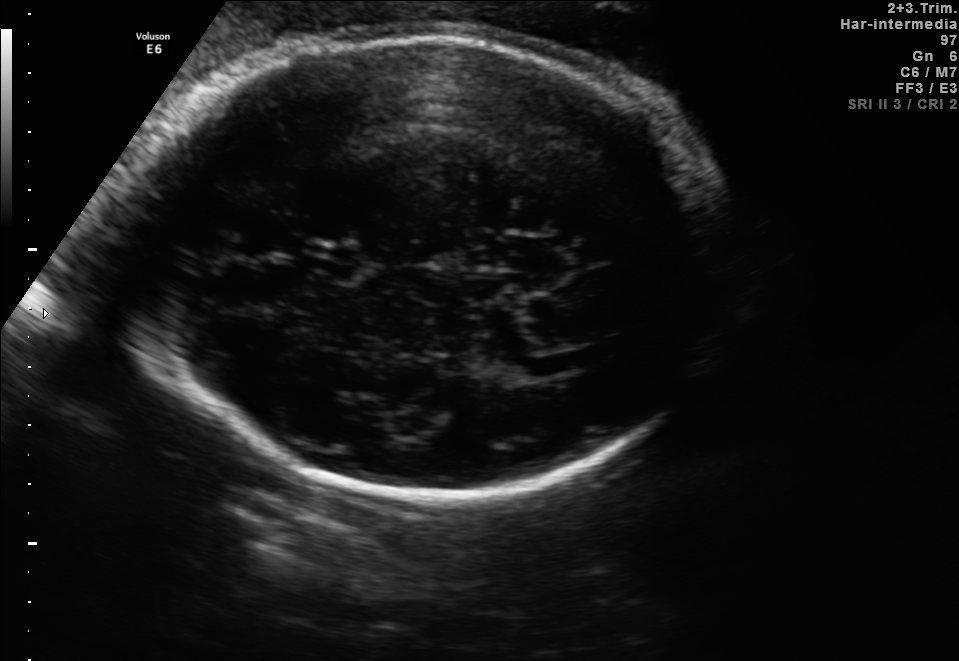
In this fetal brain, trans-thalamic plane, give the bounding box of the fetal head.

[134,35,733,490]